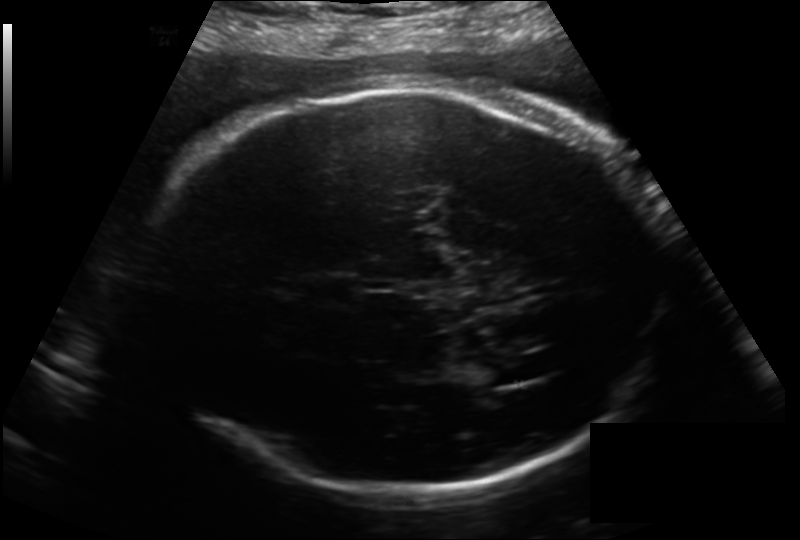
Fetal head ultrasound. Image width: 171.3 mm. Locate the fetal head and, if visible, the cavum septum pellucidum (CSP) and lateral ventricle (LV). Give bounding boxes as [x1,y1,x2,y2].

Head: [148,84,660,500]
CSP: [297,274,358,304]
Lateral ventricle: [461,353,527,393]